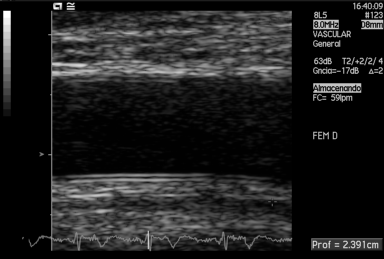
This is a 2D ultrasound frame. Does it show fetal abdomen, fetal brain, fetal femur, fetal thorax, maternal cervix, or other? If it's fetal brain and one of the three standard brain planes (trans-thalamic, trans-cerebellum, trans-ventricular), name which.

Other